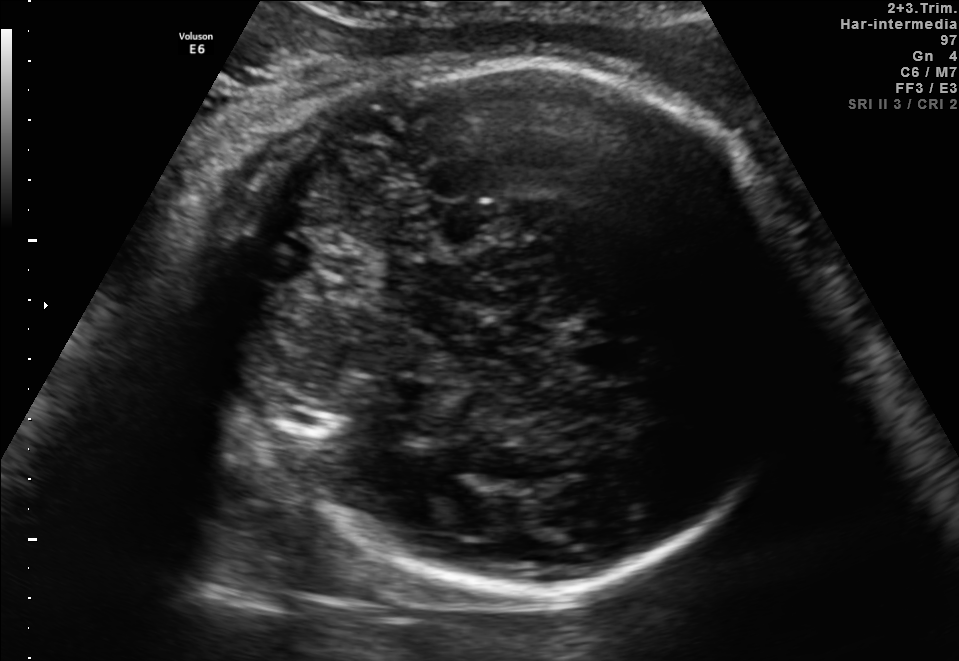
Fetal brain, trans-thalamic plane. Locate the fetal head.

Head: [255,54,798,605]